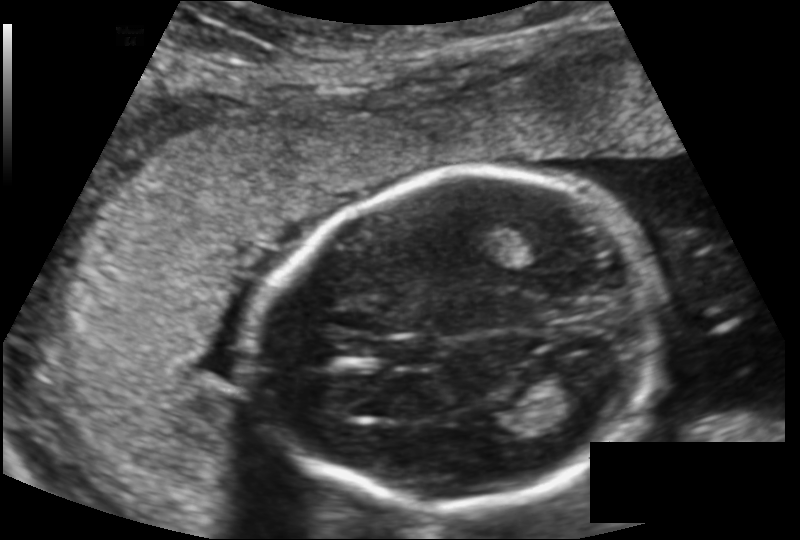
In this fetal head ultrasound, give bounding boxes for the head outline, cavum septum pellucidum (CSP), and lateral ventricle (LV), where visible. Image width: 119.2 mm.

Head: [249,175,657,507]
CSP: [384,334,443,369]
Lateral ventricle: [540,349,615,417]